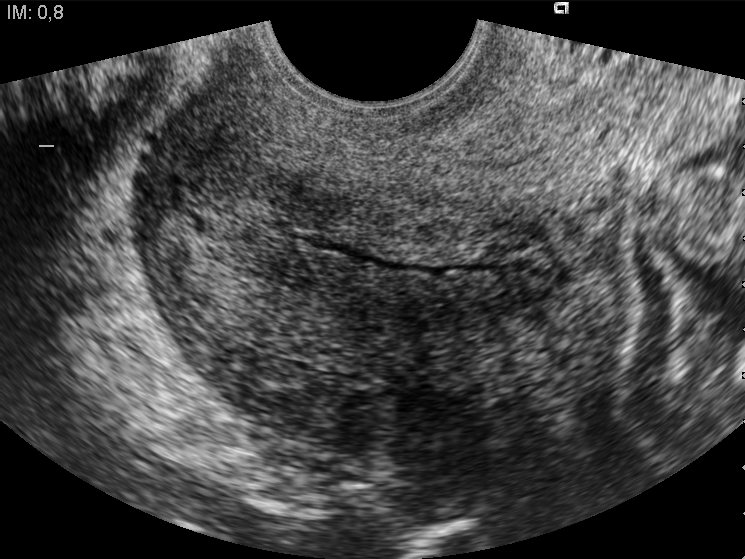
Identify the standard plane in this ultrasound image: fetal abdomen, fetal brain, fetal femur, fetal thorax, maternal cervix, or other. If it's fetal brain and one of the three standard brain planes (trans-thalamic, trans-cerebellum, trans-ventricular), name which.

Maternal cervix